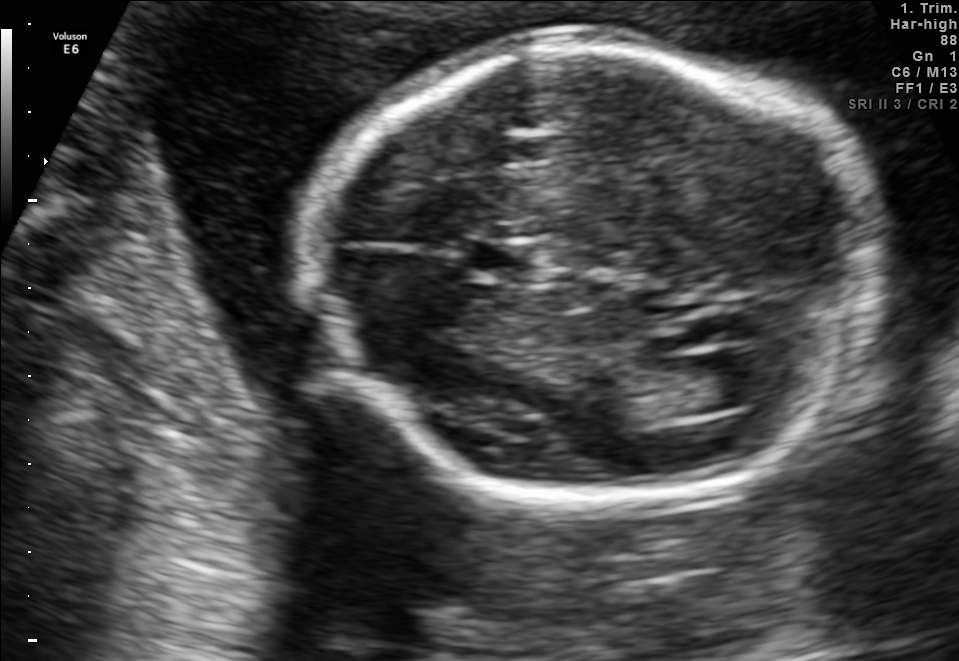
Fetal brain, trans-ventricular plane. Where is the cavum septum pellucidum?

CSP bounding box: [471,241,539,282]